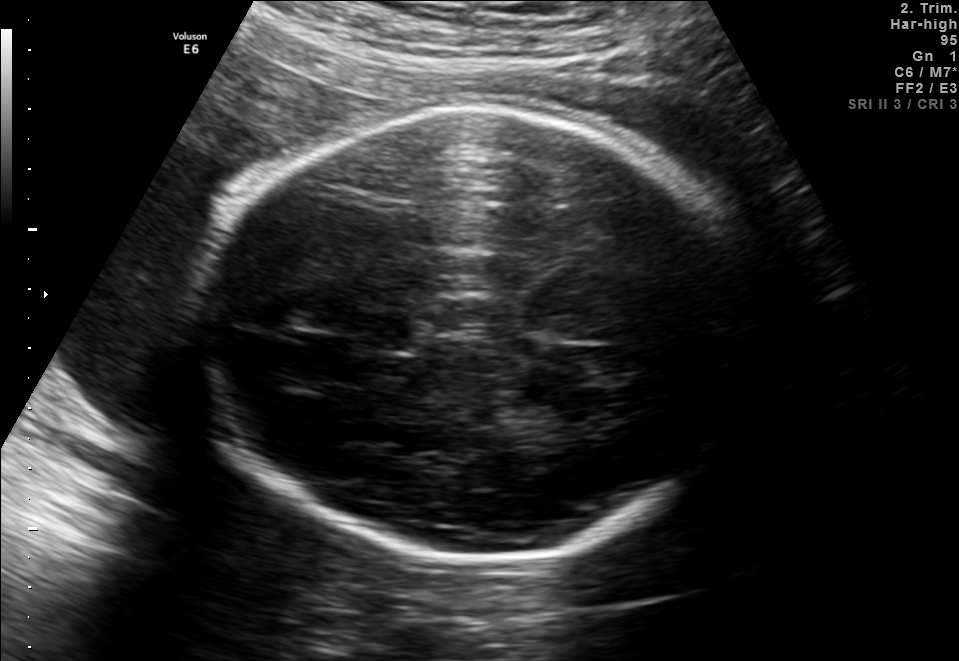
Fetal brain, trans-thalamic plane. Give [x1,y1,x2,y2] bounding boxes for each visible structure among: fetal head, CSP, LV.

Head: [201,110,756,567]
CSP: [355,313,411,352]